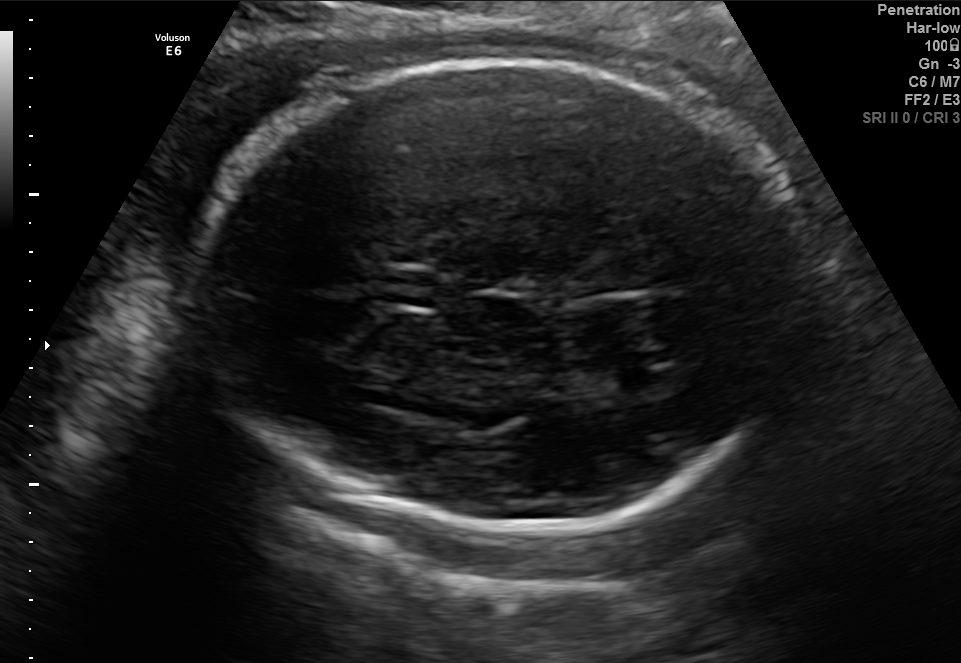
Fetal brain, trans-thalamic plane. Give [x1,y1,x2,y2] bounding boxes for each visible structure among: fetal head, CSP, LV.

Head: [192,59,821,532]